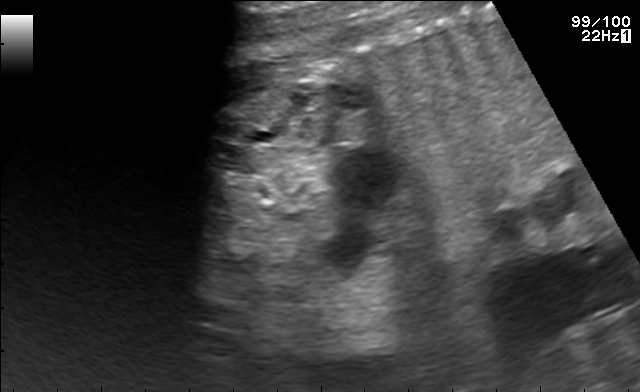
Which standard ultrasound plane is shown: fetal abdomen, fetal brain, fetal femur, fetal thorax, maternal cervix, or other? If it's fetal brain and one of the three standard brain planes (trans-thalamic, trans-cerebellum, trans-ventricular), name which.

Other